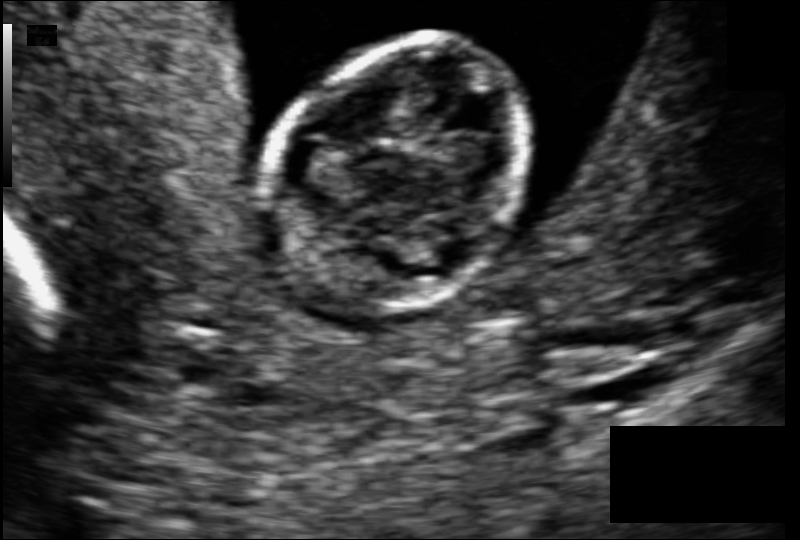
Measure the fetal head circumference shown in this ultrasound image. Image width: 63.6 mm.

Head circumference: 68.7 mm.